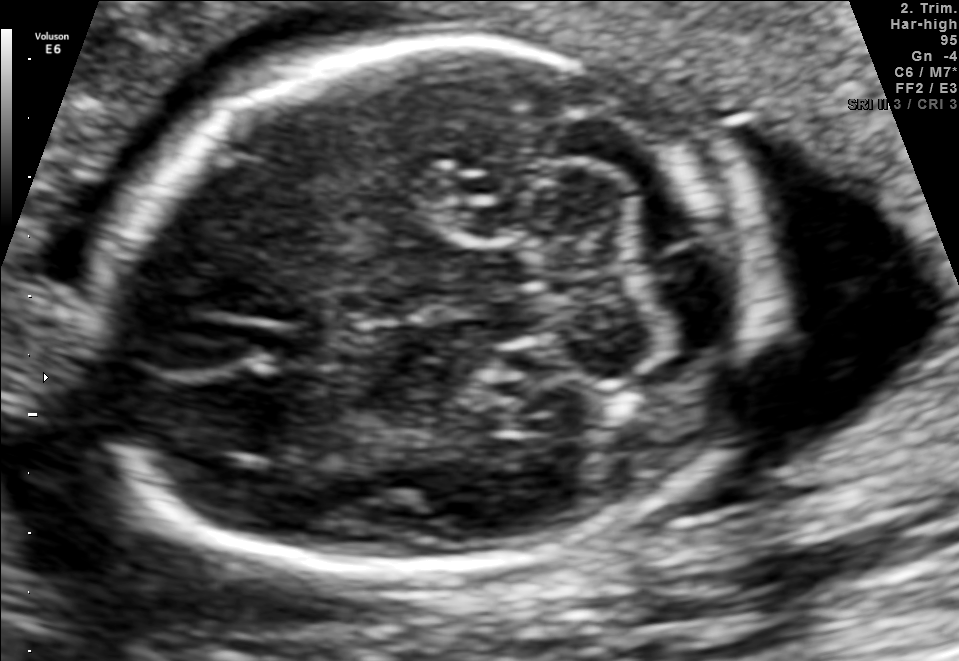
Fetal brain, trans-cerebellum plane. Where is the fetal head?

Head bounding box: [85,45,748,578]